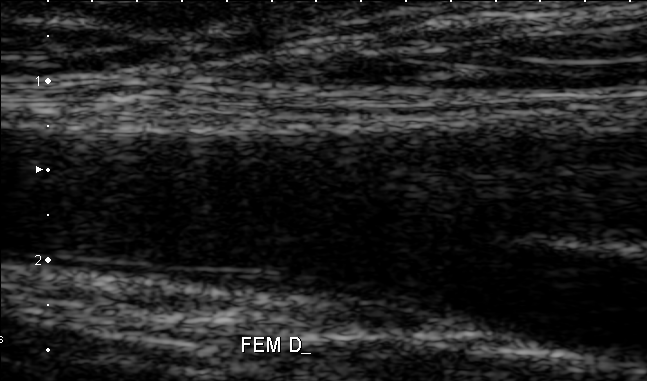
This is a 2D ultrasound frame. Does it show fetal abdomen, fetal brain, fetal femur, fetal thorax, maternal cervix, or other? If it's fetal brain and one of the three standard brain planes (trans-thalamic, trans-cerebellum, trans-ventricular), name which.

Other